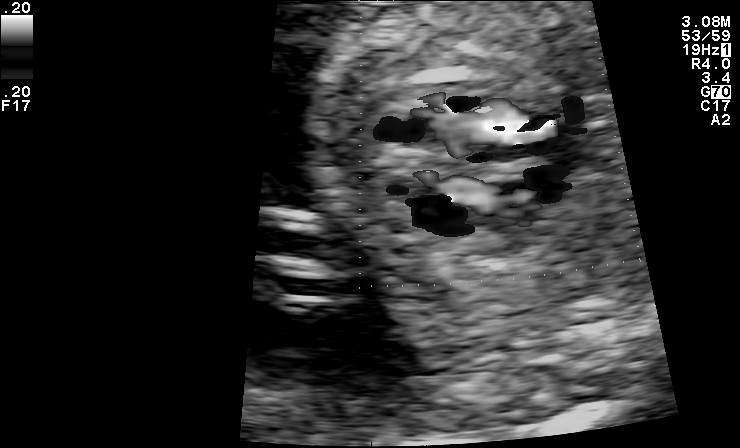
Which standard ultrasound plane is shown: fetal abdomen, fetal brain, fetal femur, fetal thorax, maternal cervix, or other? If it's fetal brain and one of the three standard brain planes (trans-thalamic, trans-cerebellum, trans-ventricular), name which.

Other